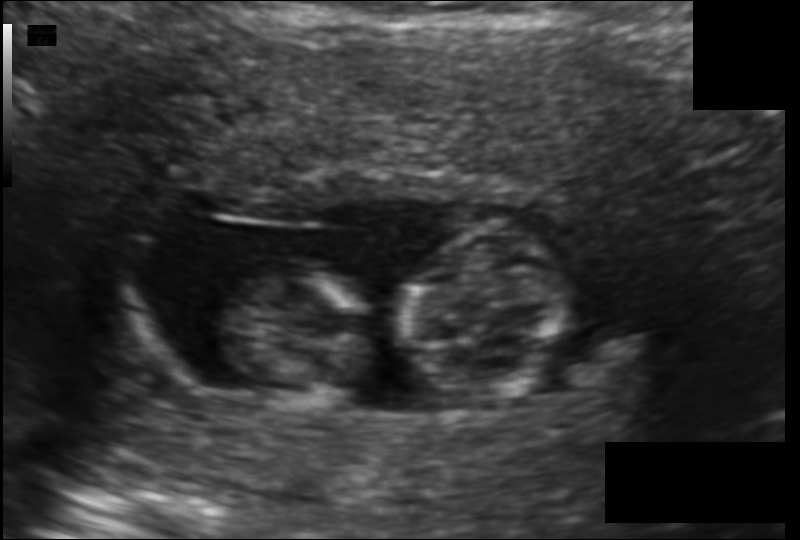
What is the fetal head circumference? Image width is 95.3 mm.

67.9 mm